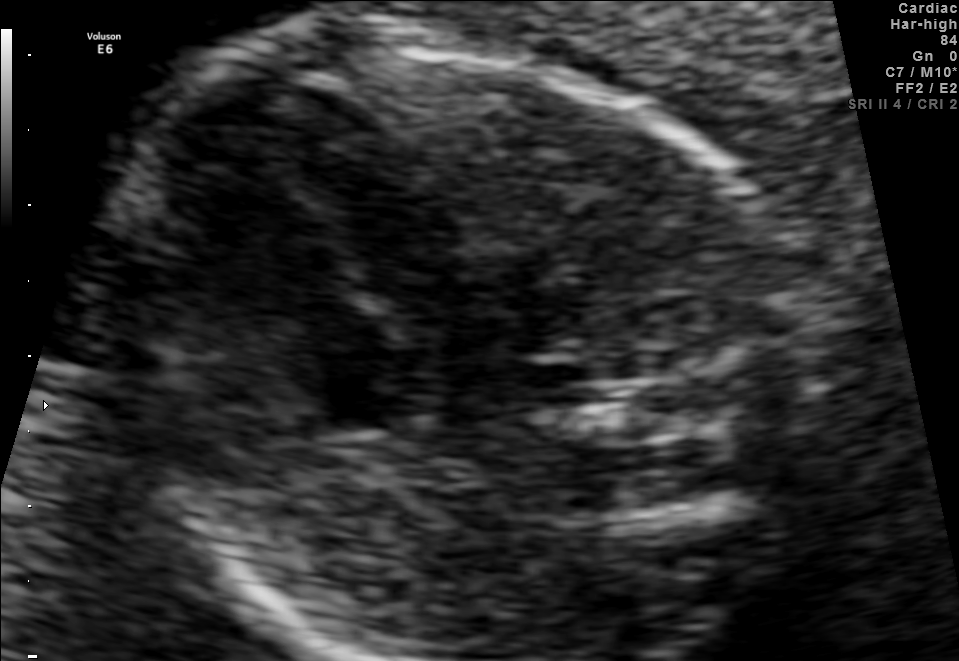
Which standard ultrasound plane is shown: fetal abdomen, fetal brain, fetal femur, fetal thorax, maternal cervix, or other? If it's fetal brain and one of the three standard brain planes (trans-thalamic, trans-cerebellum, trans-ventricular), name which.

Fetal thorax